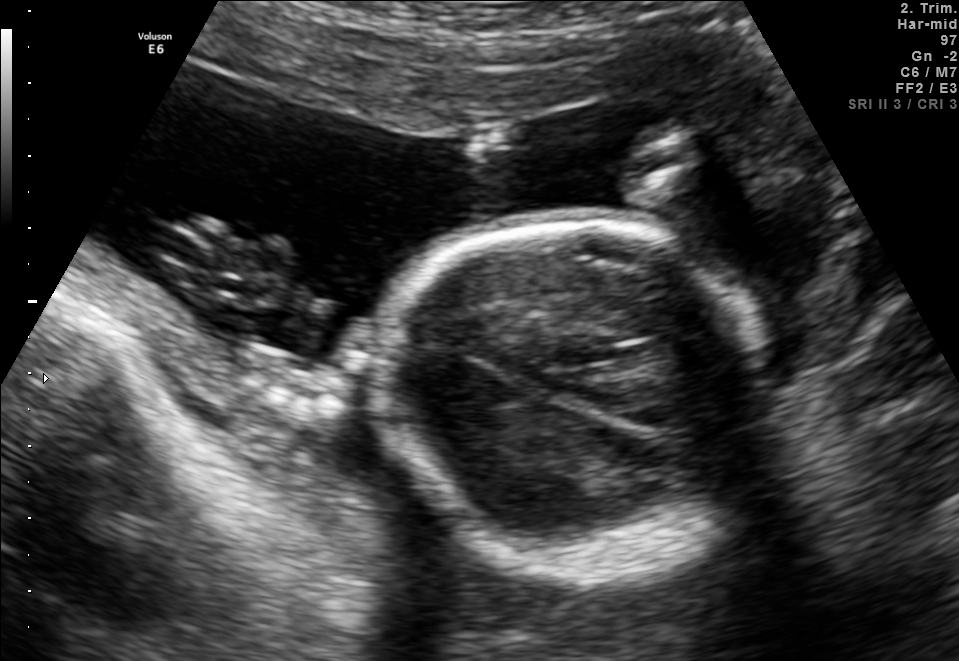
Which standard ultrasound plane is shown: fetal abdomen, fetal brain, fetal femur, fetal thorax, maternal cervix, or other? If it's fetal brain and one of the three standard brain planes (trans-thalamic, trans-cerebellum, trans-ventricular), name which.

Fetal brain (trans-thalamic plane)